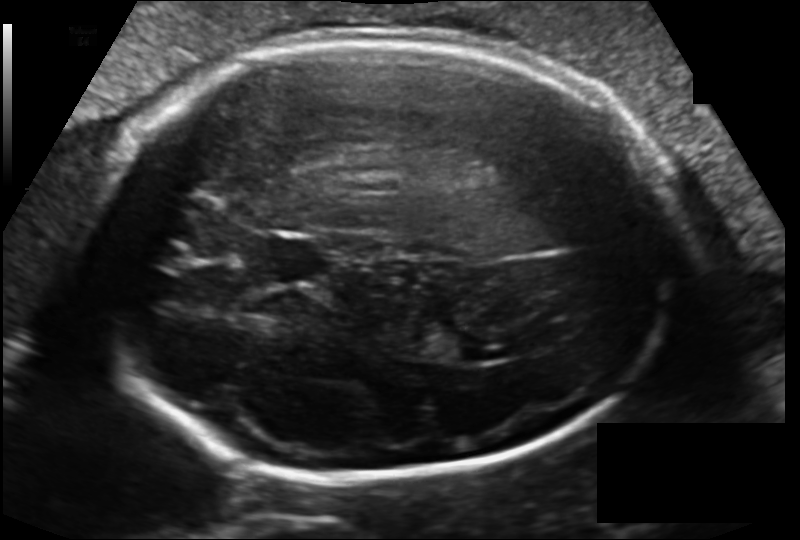
Estimate the fetal head circumference from this 2D ultrasound. Image width: 129.6 mm.

Head circumference: 270.5 mm.